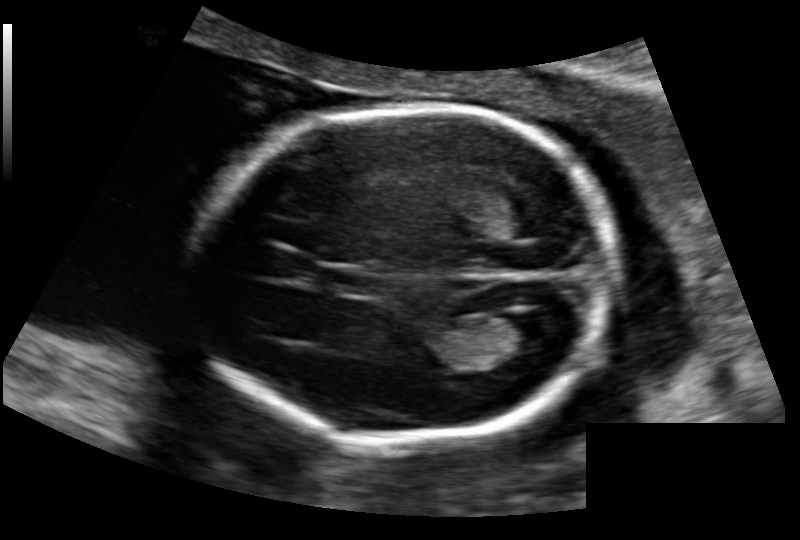
In this fetal head ultrasound, give bounding boxes for the head outline, cavum septum pellucidum (CSP), and lateral ventricle (LV), where visible. Image width: 108.9 mm.

Head: [189,108,615,440]
CSP: [325,267,377,297]
Lateral ventricle: [491,311,558,356]